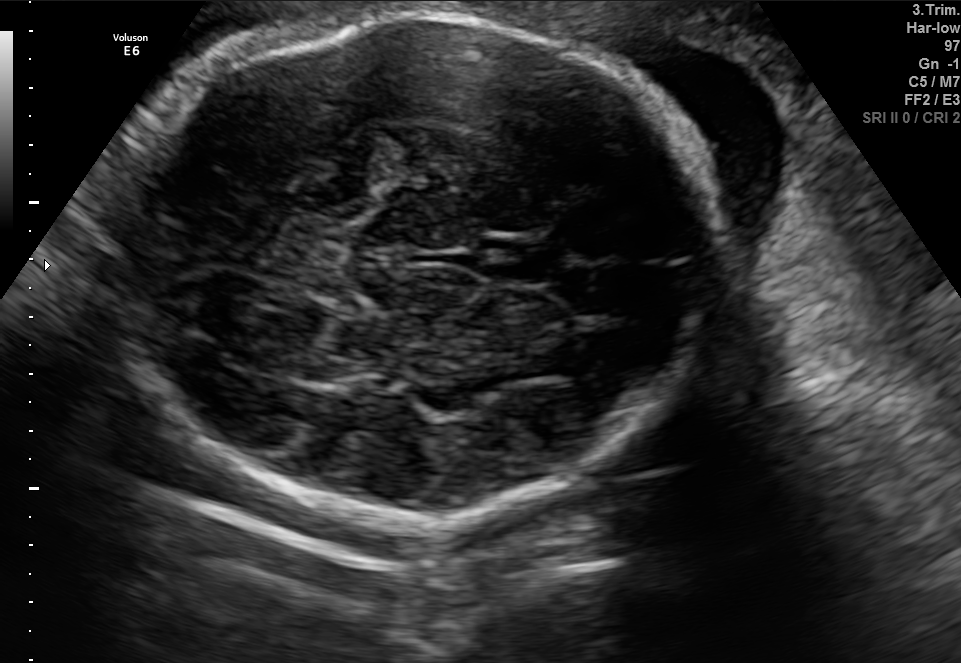
In this fetal brain, trans-thalamic plane, give bounding boxes for the head outline, cavum septum pellucidum (CSP), and lateral ventricle (LV), where visible.

Head: [124,11,725,532]
CSP: [481,240,548,281]